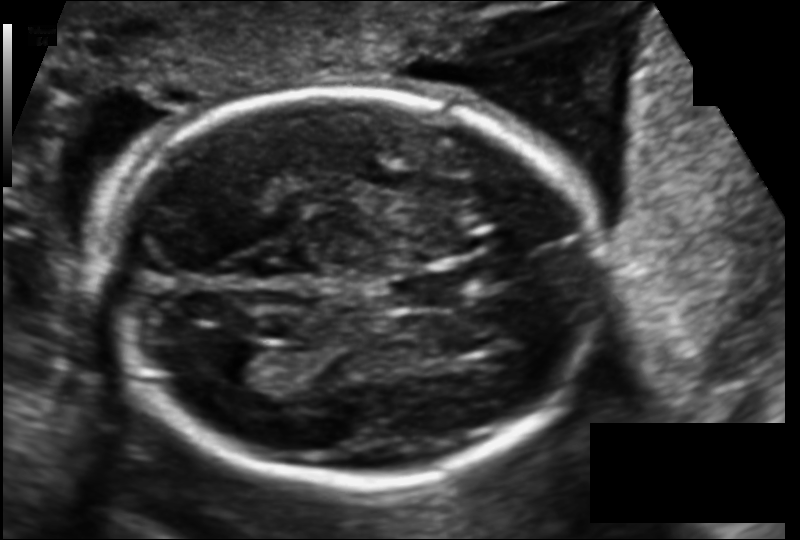
Fetal head ultrasound. Image width: 104.3 mm. Locate the lateral ventricle.

Lateral ventricle: [208,339,276,390]